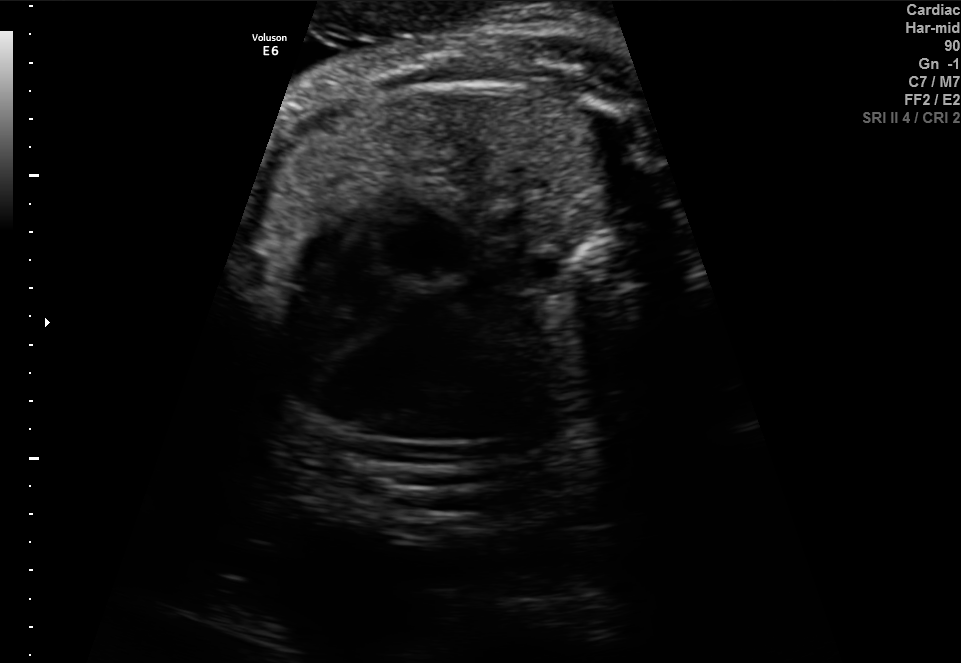
Identify the standard plane in this ultrasound image: fetal abdomen, fetal brain, fetal femur, fetal thorax, maternal cervix, or other. If it's fetal brain and one of the three standard brain planes (trans-thalamic, trans-cerebellum, trans-ventricular), name which.

Fetal thorax